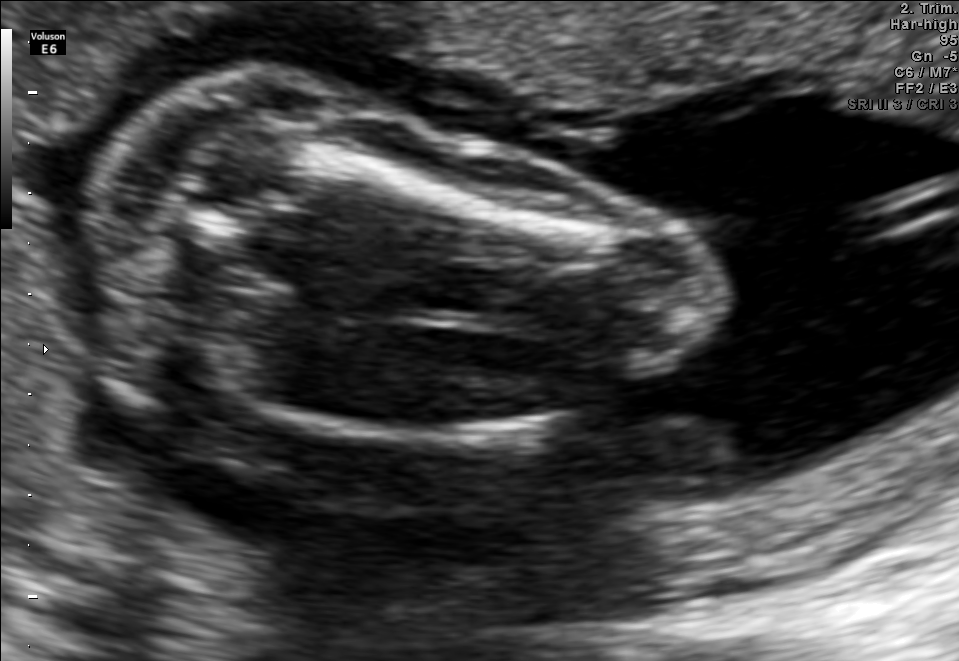
Identify the standard plane in this ultrasound image: fetal abdomen, fetal brain, fetal femur, fetal thorax, maternal cervix, or other. If it's fetal brain and one of the three standard brain planes (trans-thalamic, trans-cerebellum, trans-ventricular), name which.

Fetal femur